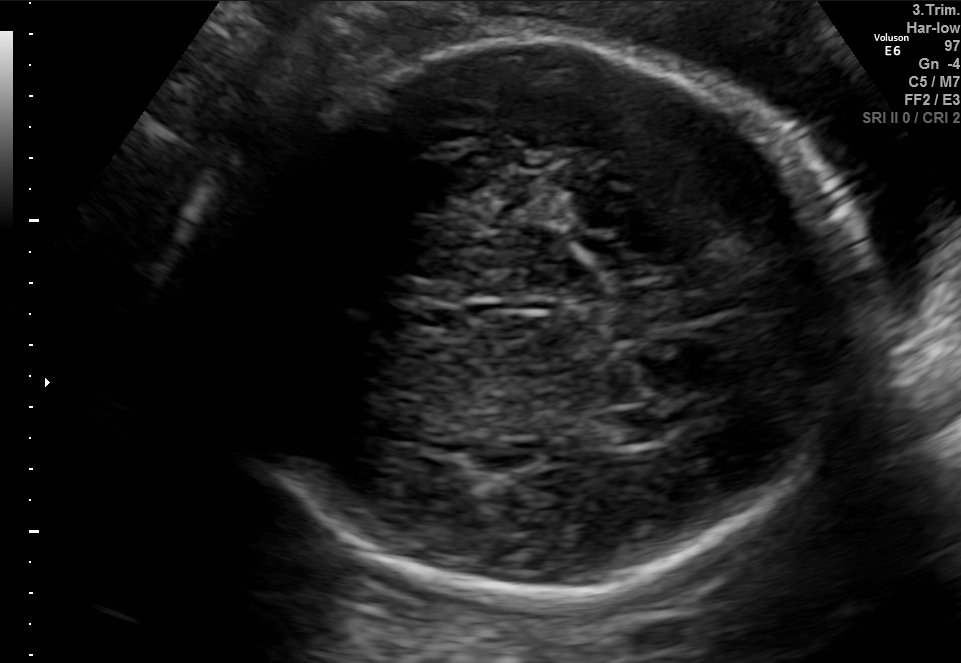
Fetal brain, trans-thalamic plane. Locate the fetal head.

Head: [221,34,858,597]